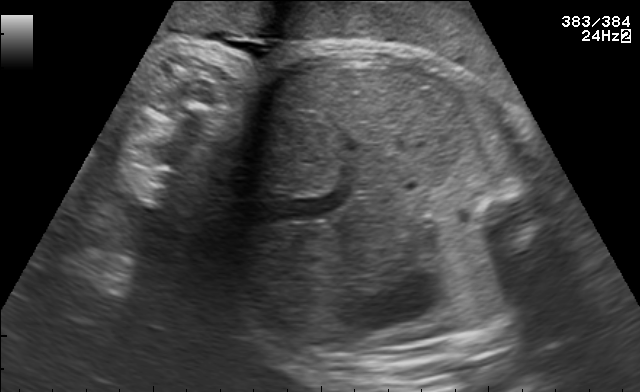
This is a 2D ultrasound frame. Does it show fetal abdomen, fetal brain, fetal femur, fetal thorax, maternal cervix, or other? If it's fetal brain and one of the three standard brain planes (trans-thalamic, trans-cerebellum, trans-ventricular), name which.

Fetal abdomen